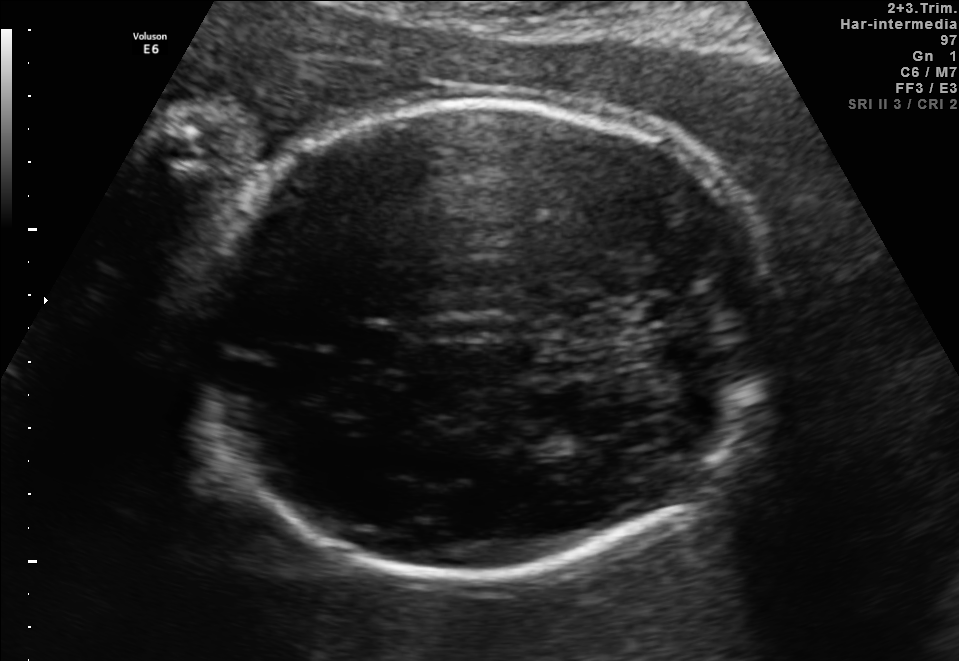
Fetal brain, trans-thalamic plane. Give [x1,y1,x2,y2] bounding boxes for each visible structure among: fetal head, CSP, LV.

Head: [187,100,776,583]
CSP: [340,325,401,357]